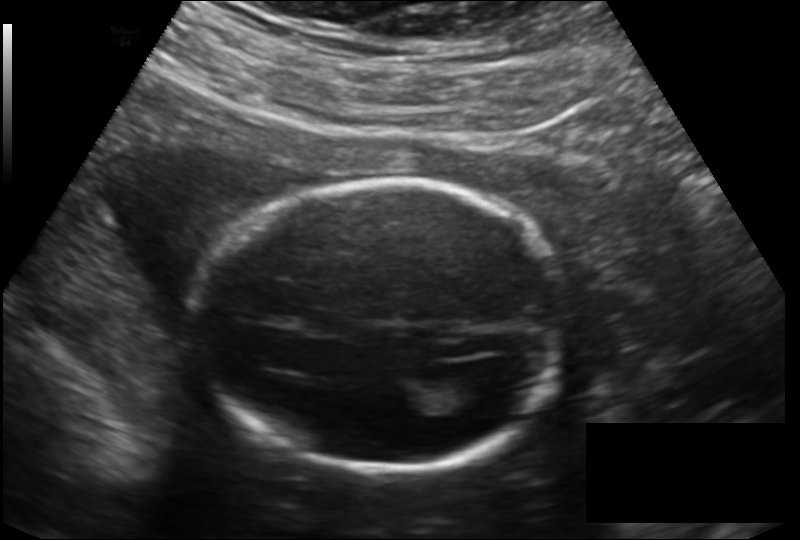
In this fetal head ultrasound, give bounding boxes for the head outline, cavum septum pellucidum (CSP), and lateral ventricle (LV), where visible. Image width: 133.1 mm.

Head: [200,181,565,473]
Lateral ventricle: [434,370,502,418]